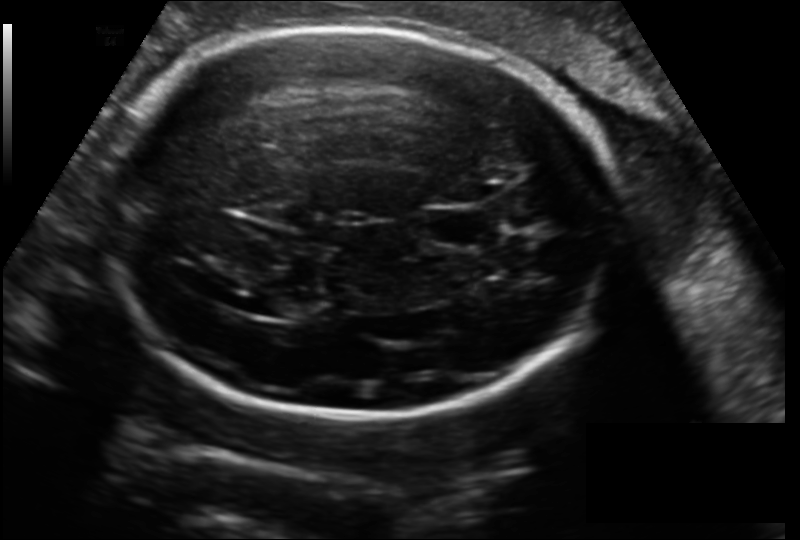
Fetal head ultrasound. Image width: 142.1 mm. Where is the lateral ventricle?

Lateral ventricle bounding box: [254,293,303,320]